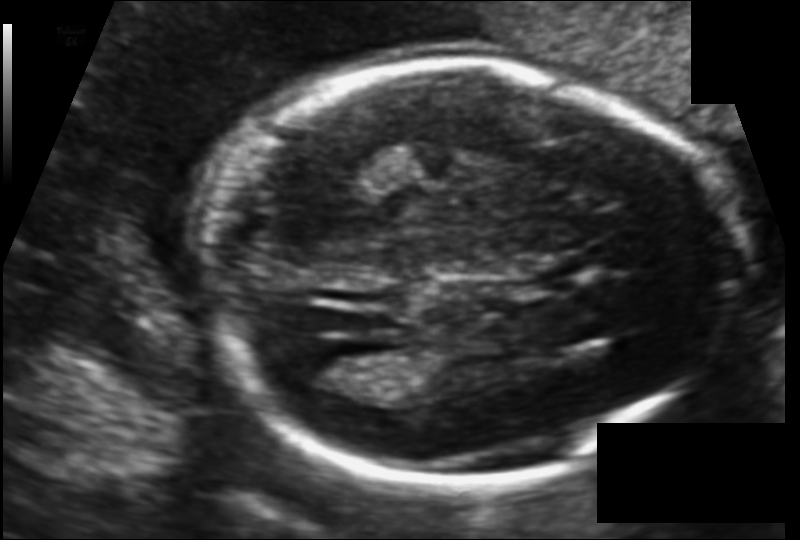
Fetal head ultrasound. Image width: 93.1 mm. Give [x1,y1,x2,y2] bounding boxes for each visible structure among: fetal head, CSP, LV.

Head: [198,60,736,485]
Lateral ventricle: [289,342,376,396]